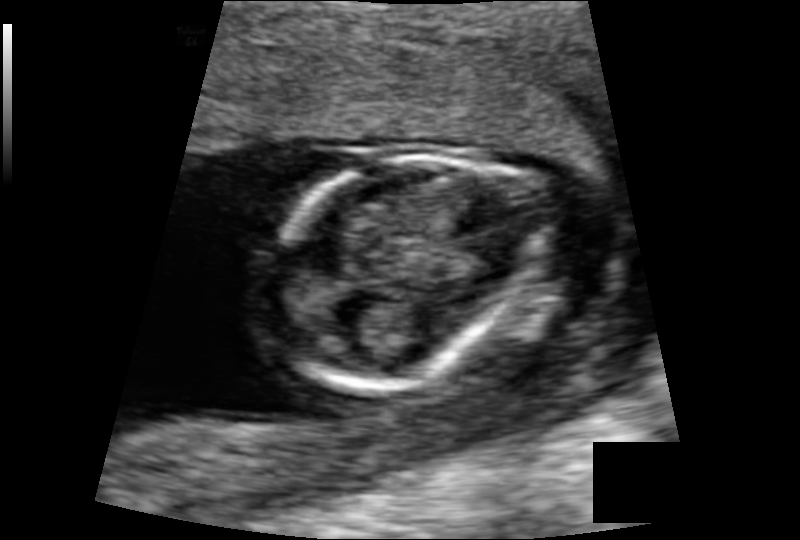
From this fetal ultrasound, estimate the head circumference (image width 82.7 mm).

Head circumference: 84.2 mm.